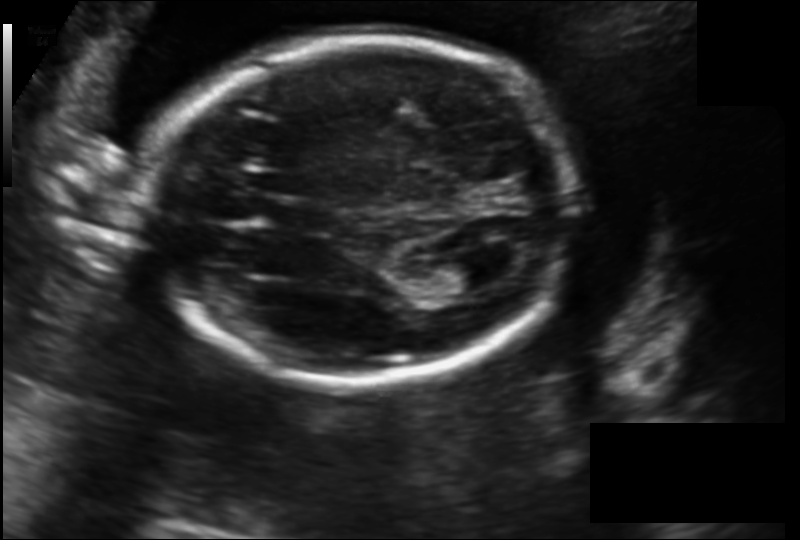
Fetal head ultrasound. Image width: 121.4 mm. Where is the fetal head?

Head bounding box: [147,38,573,381]